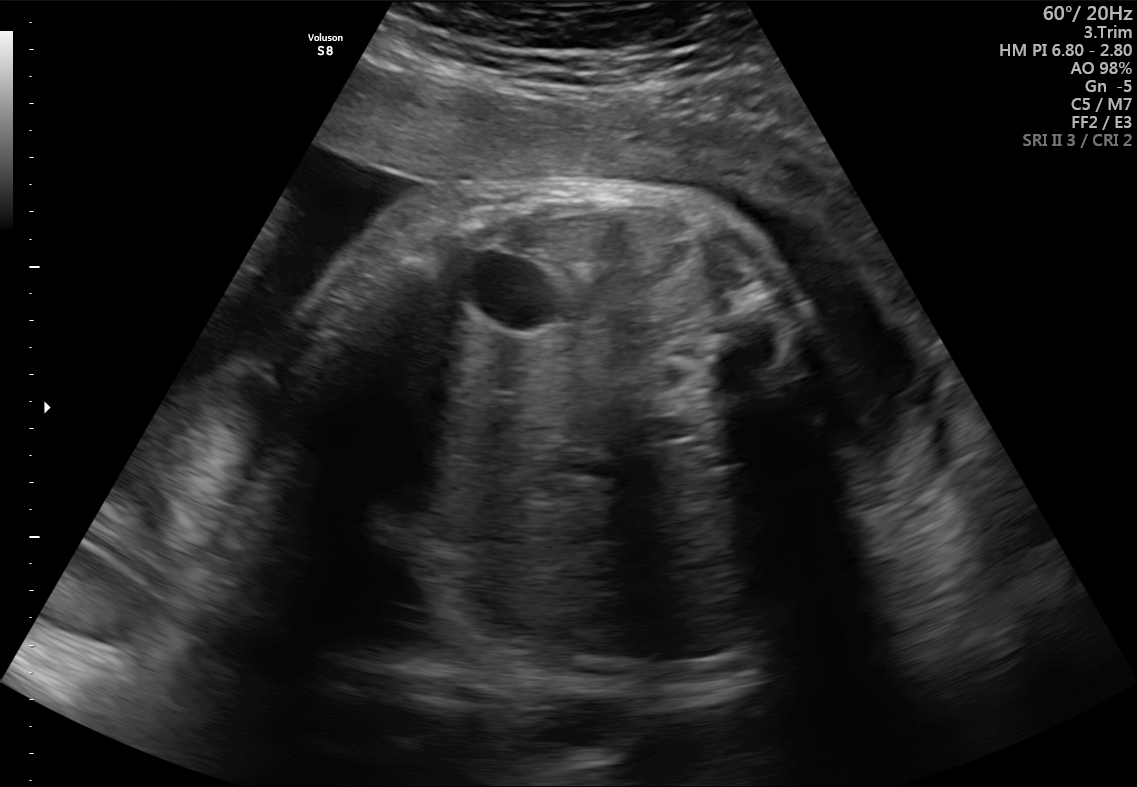
Which standard ultrasound plane is shown: fetal abdomen, fetal brain, fetal femur, fetal thorax, maternal cervix, or other? If it's fetal brain and one of the three standard brain planes (trans-thalamic, trans-cerebellum, trans-ventricular), name which.

Other